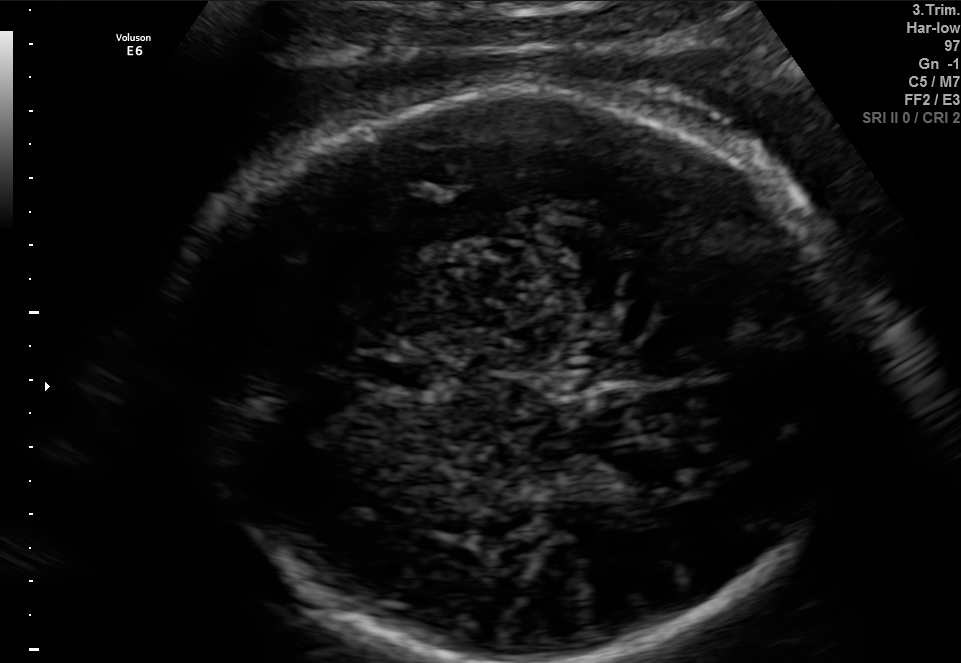
Fetal brain, trans-thalamic plane. Where is the cavum septum pellucidum?

CSP bounding box: [364,353,441,394]